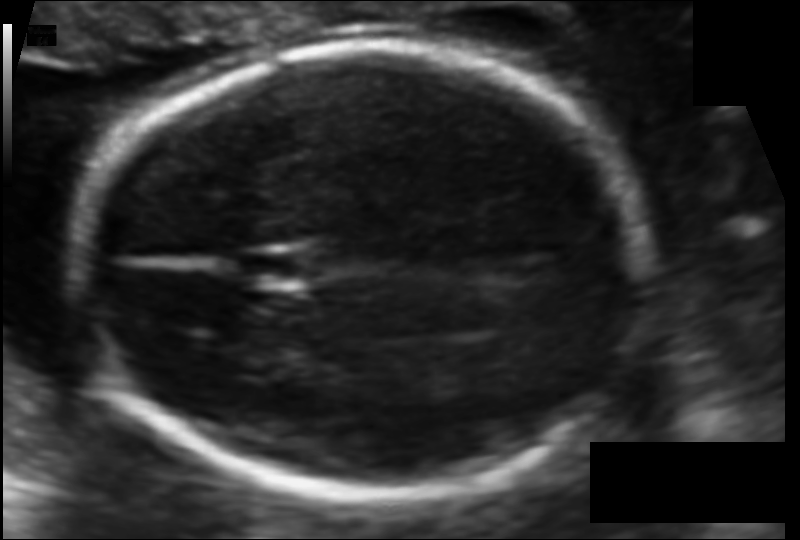
In this fetal head ultrasound, give the bounding box of the fetal head. Image width: 84.8 mm.

[81,47,644,500]